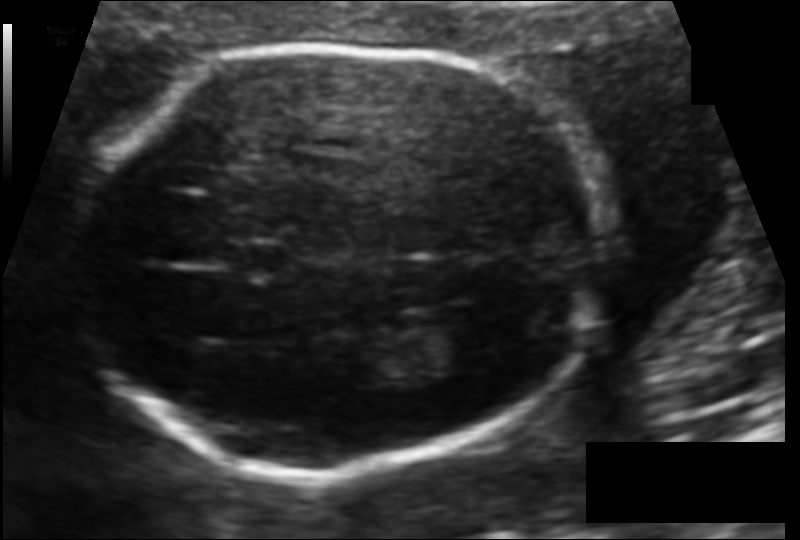
Fetal head ultrasound. Image width: 86.3 mm. Locate the fetal head.

Head: [72,47,606,472]